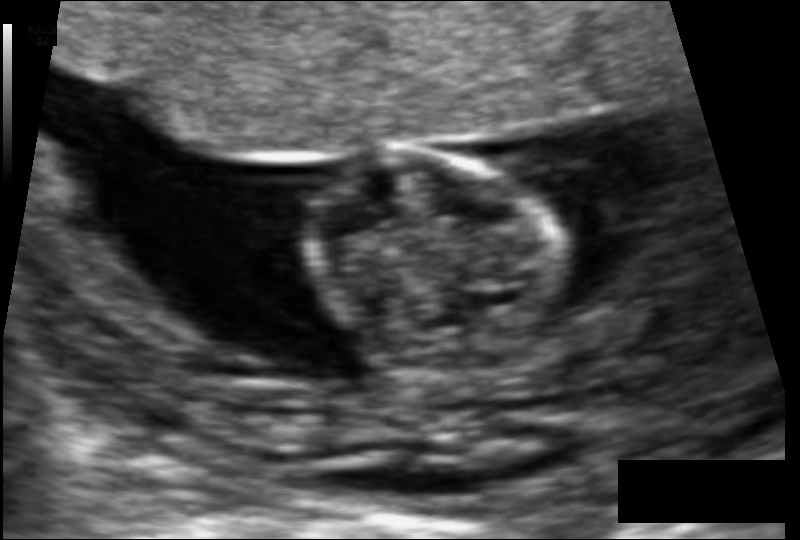
What is the fetal head circumference? Image width is 63.2 mm.

62.9 mm